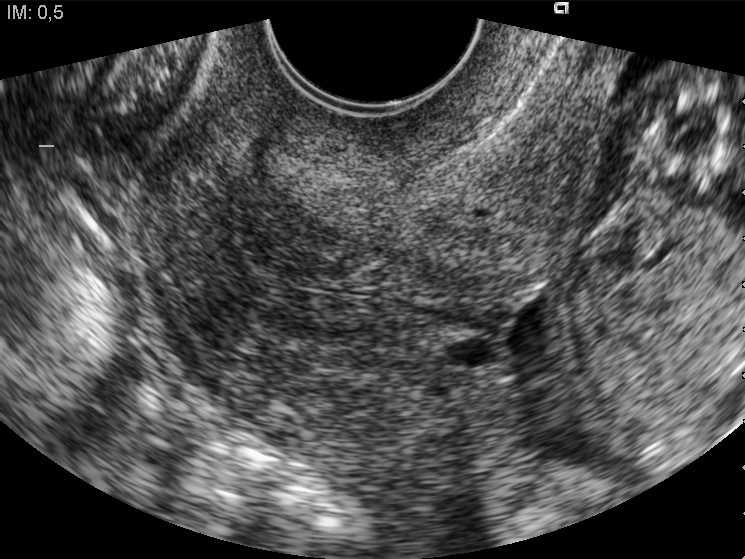
Classify this ultrasound image as one of these — fetal abdomen, fetal brain, fetal femur, fetal thorax, maternal cervix, or other. If it's fetal brain and one of the three standard brain planes (trans-thalamic, trans-cerebellum, trans-ventricular), name which.

Maternal cervix